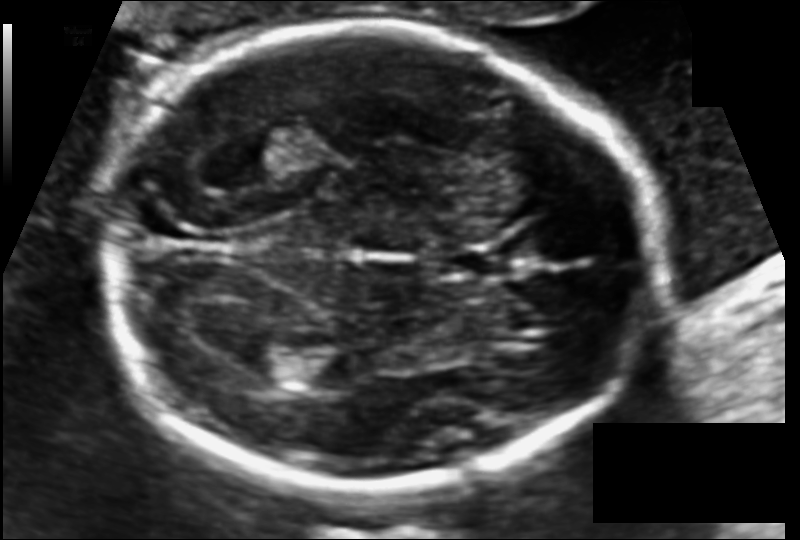
Measure the fetal head circumference shown in this ultrasound image. Image width: 87.7 mm.

Head circumference: 179.6 mm.